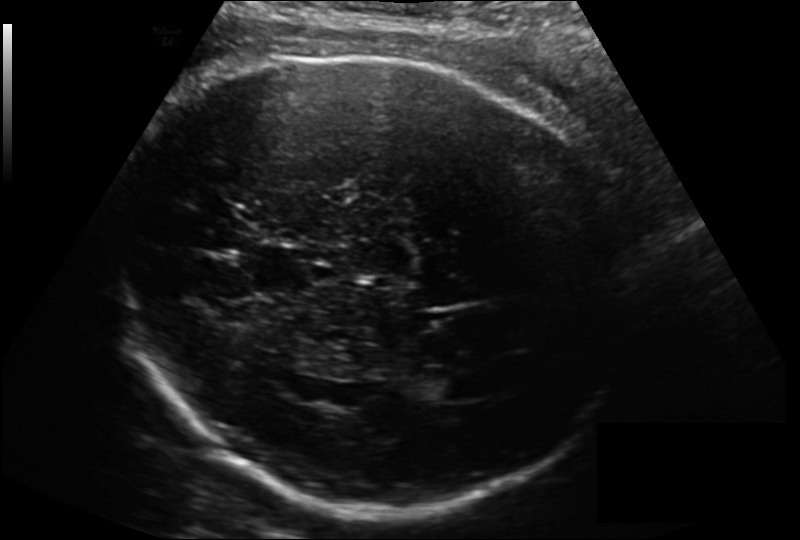
Fetal head ultrasound. Image width: 159.6 mm. Locate the fetal head and, if visible, the cavum septum pellucidum (CSP) and lateral ventricle (LV). Give bounding boxes as [x1,y1,x2,y2].

Head: [113,55,635,507]
Lateral ventricle: [423,376,475,401]